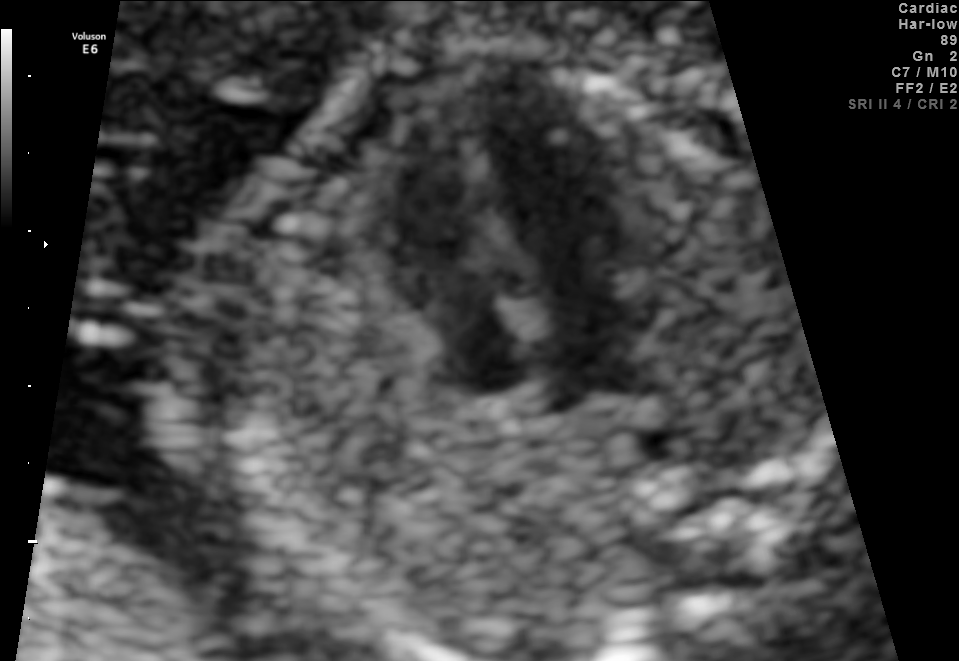
Classify this ultrasound image as one of these — fetal abdomen, fetal brain, fetal femur, fetal thorax, maternal cervix, or other. If it's fetal brain and one of the three standard brain planes (trans-thalamic, trans-cerebellum, trans-ventricular), name which.

Fetal thorax